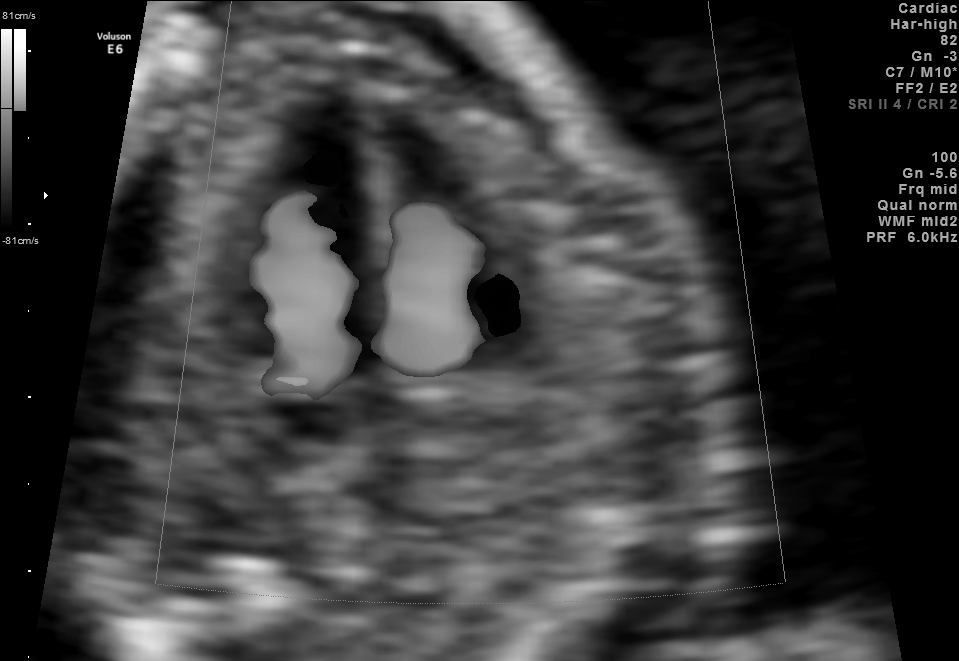
Which standard ultrasound plane is shown: fetal abdomen, fetal brain, fetal femur, fetal thorax, maternal cervix, or other? If it's fetal brain and one of the three standard brain planes (trans-thalamic, trans-cerebellum, trans-ventricular), name which.

Other